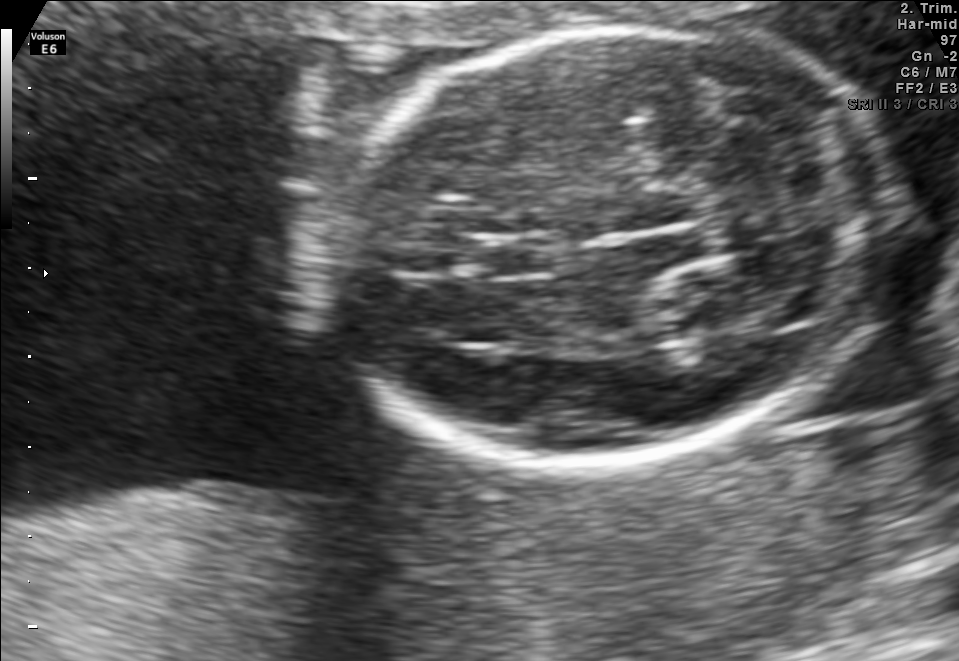
Which standard ultrasound plane is shown: fetal abdomen, fetal brain, fetal femur, fetal thorax, maternal cervix, or other? If it's fetal brain and one of the three standard brain planes (trans-thalamic, trans-cerebellum, trans-ventricular), name which.

Fetal brain (trans-thalamic plane)